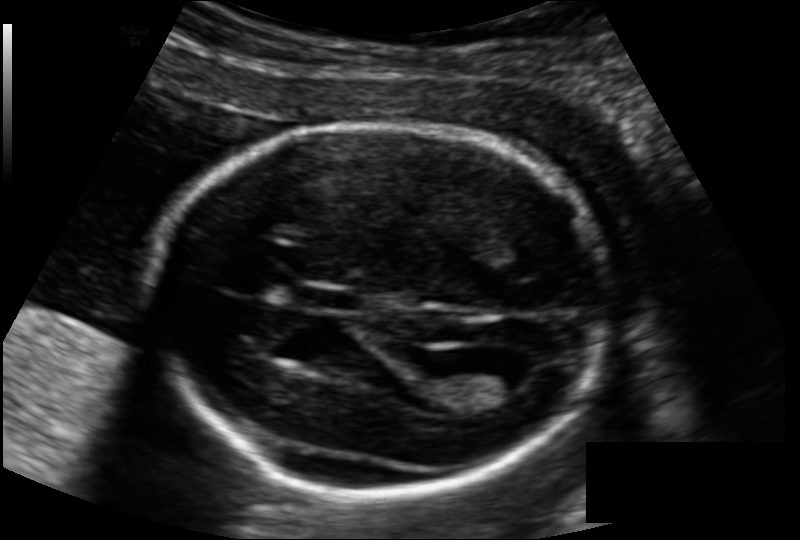
Fetal head ultrasound. Image width: 106.7 mm. Locate the fetal head.

Head: [153,123,608,492]